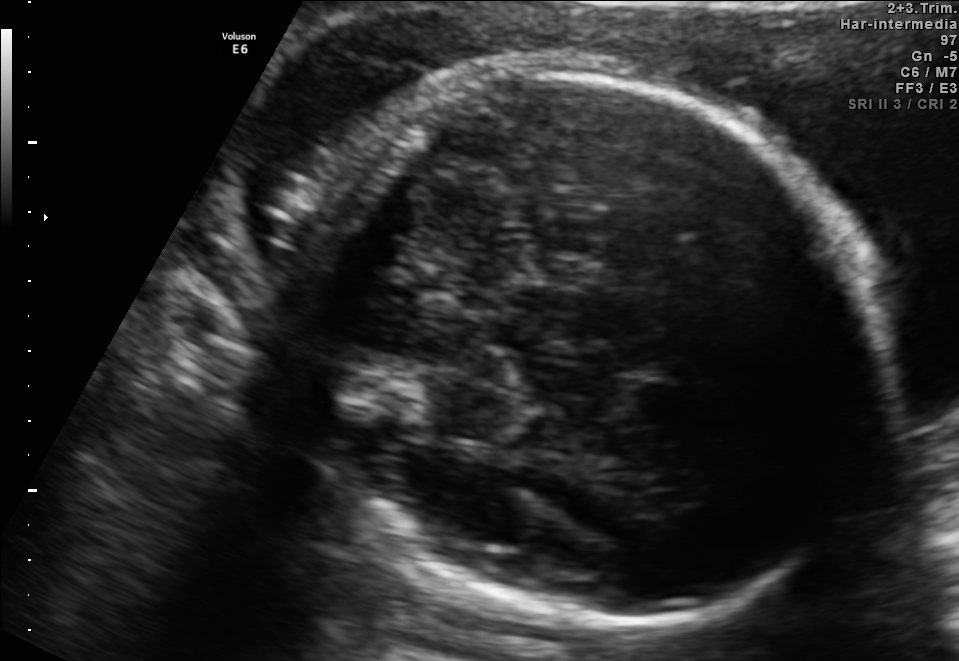
Fetal brain, trans-thalamic plane. Where is the fetal head?

Head bounding box: [293,62,882,627]